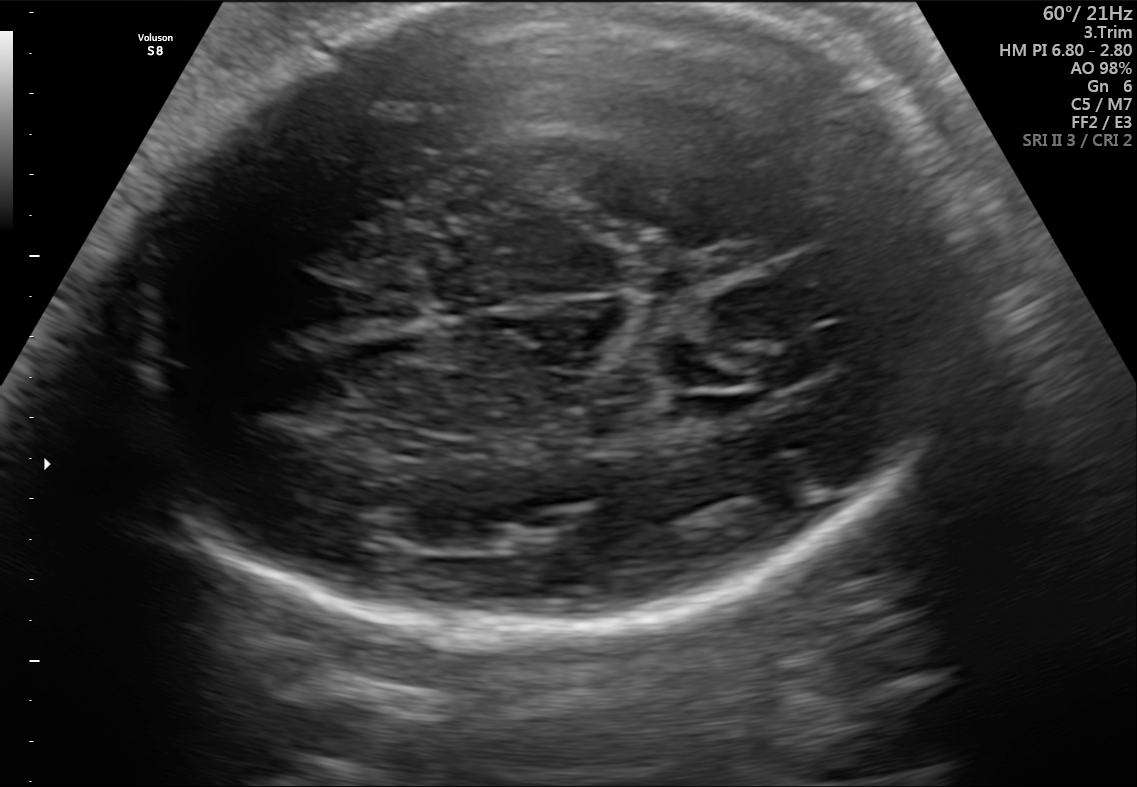
Fetal brain, trans-ventricular plane. Locate the fetal head and, if visible, the cavum septum pellucidum (CSP) and lateral ventricle (LV). Give bounding boxes as [x1,y1,x2,y2].

Head: [98,4,986,638]